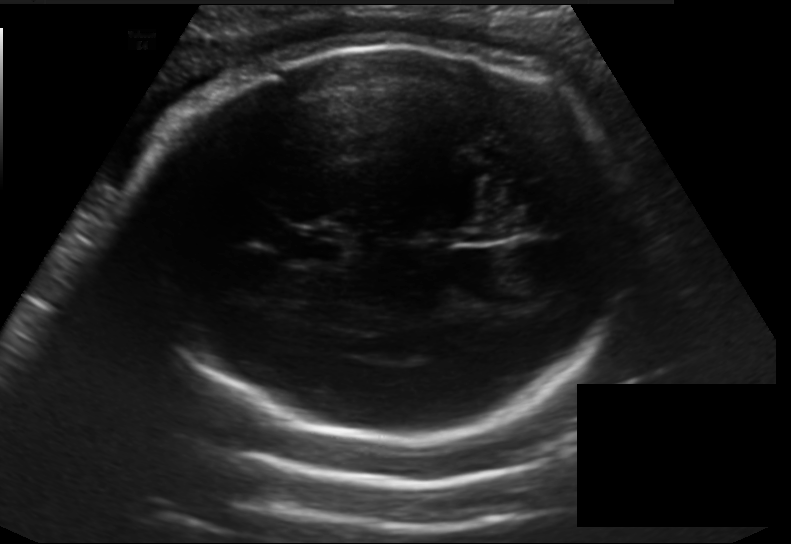
In this fetal head ultrasound, give the bounding box of the cavum septum pellucidum. Image width: 156.8 mm.

[285,223,350,269]